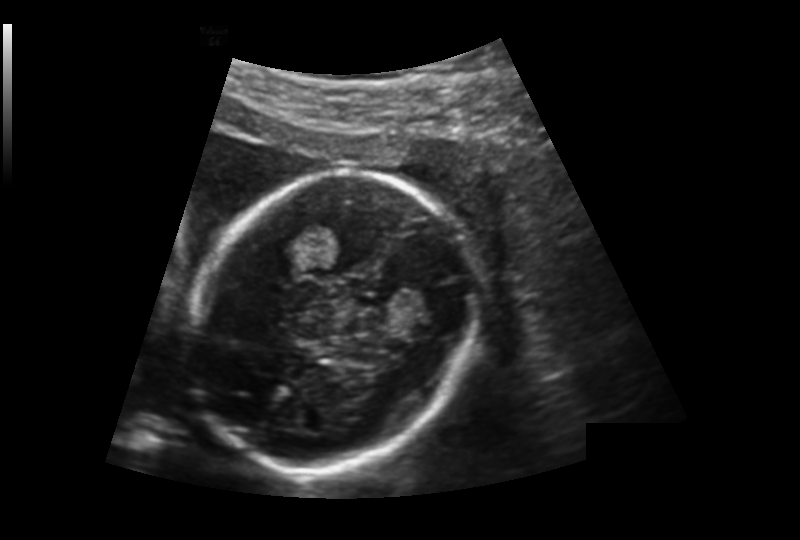
In this fetal head ultrasound, give the bounding box of the fetal head. Image width: 140.4 mm.

[196,172,474,473]